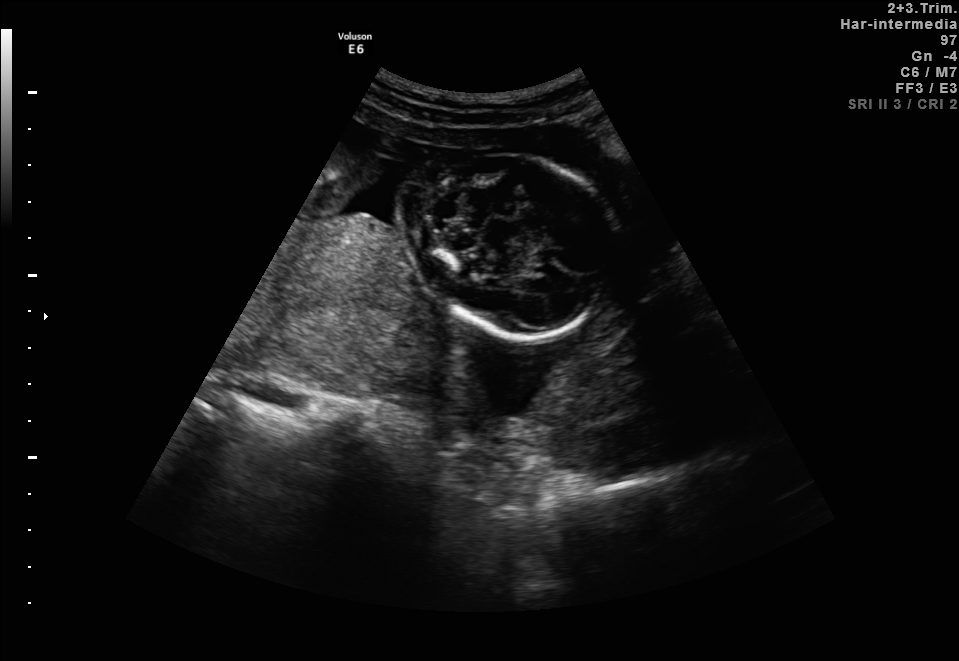
Which standard ultrasound plane is shown: fetal abdomen, fetal brain, fetal femur, fetal thorax, maternal cervix, or other? If it's fetal brain and one of the three standard brain planes (trans-thalamic, trans-cerebellum, trans-ventricular), name which.

Fetal brain